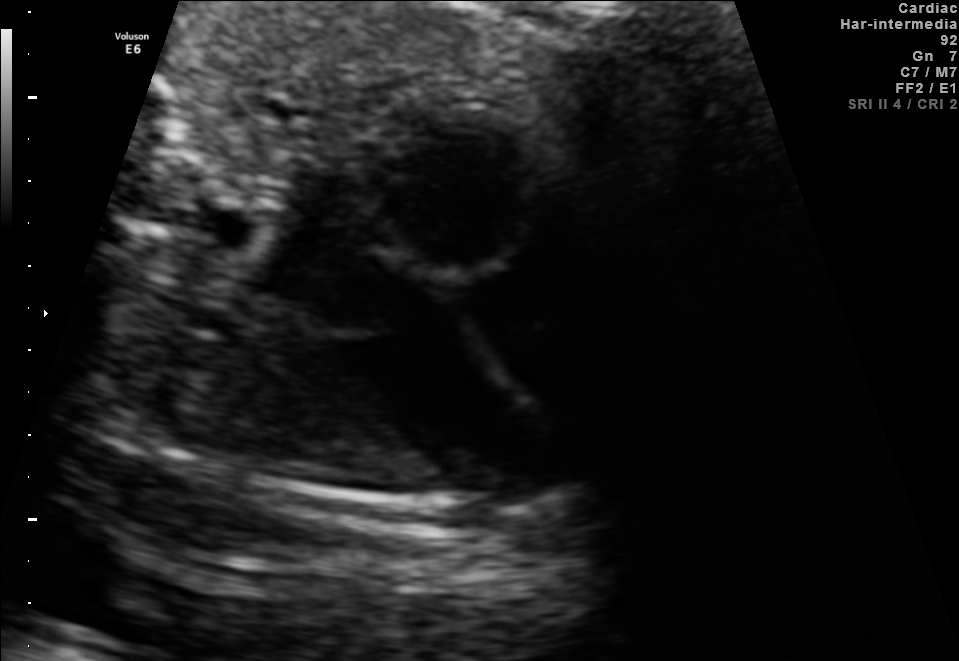
This is a 2D ultrasound frame. Does it show fetal abdomen, fetal brain, fetal femur, fetal thorax, maternal cervix, or other? If it's fetal brain and one of the three standard brain planes (trans-thalamic, trans-cerebellum, trans-ventricular), name which.

Fetal thorax